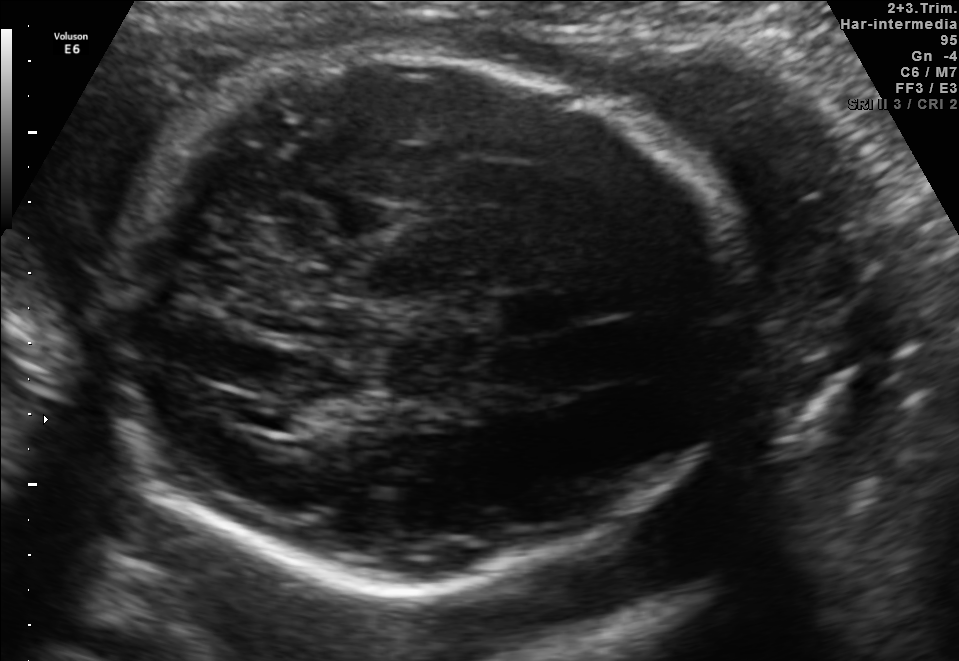
In this fetal brain, trans-thalamic plane, give bounding boxes for the head outline, cavum septum pellucidum (CSP), and lateral ventricle (LV), where visible.

Head: [113,52,734,591]
CSP: [501,294,570,334]
Lateral ventricle: [229,389,313,437]